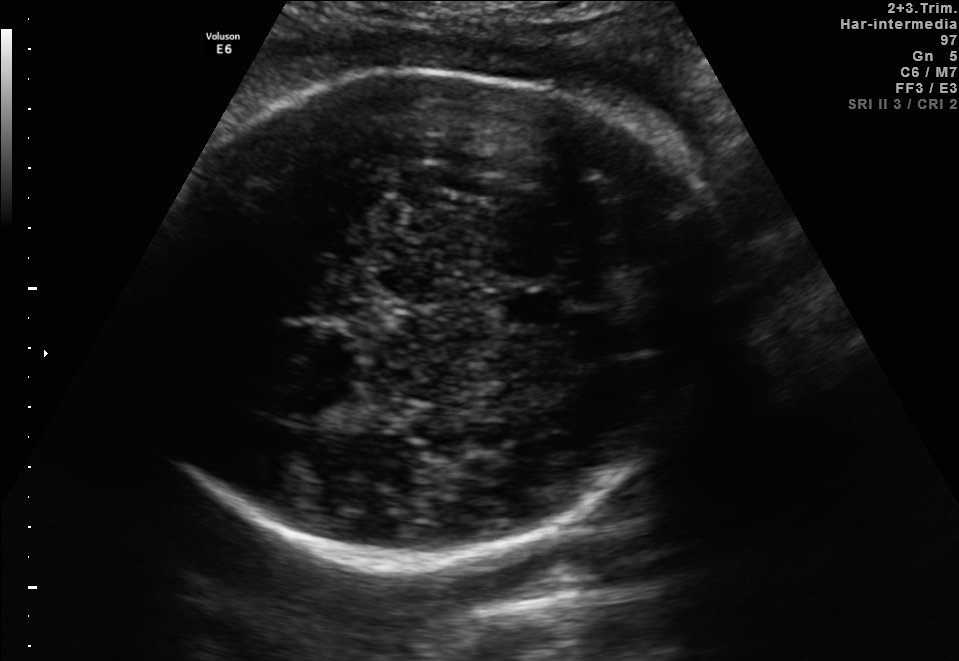
Fetal brain, trans-thalamic plane. Locate the lateral ventricle.

Lateral ventricle: [257,364,352,434]